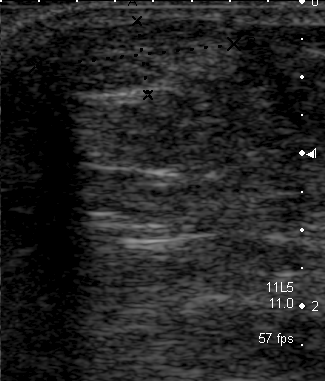
Which standard ultrasound plane is shown: fetal abdomen, fetal brain, fetal femur, fetal thorax, maternal cervix, or other? If it's fetal brain and one of the three standard brain planes (trans-thalamic, trans-cerebellum, trans-ventricular), name which.

Other